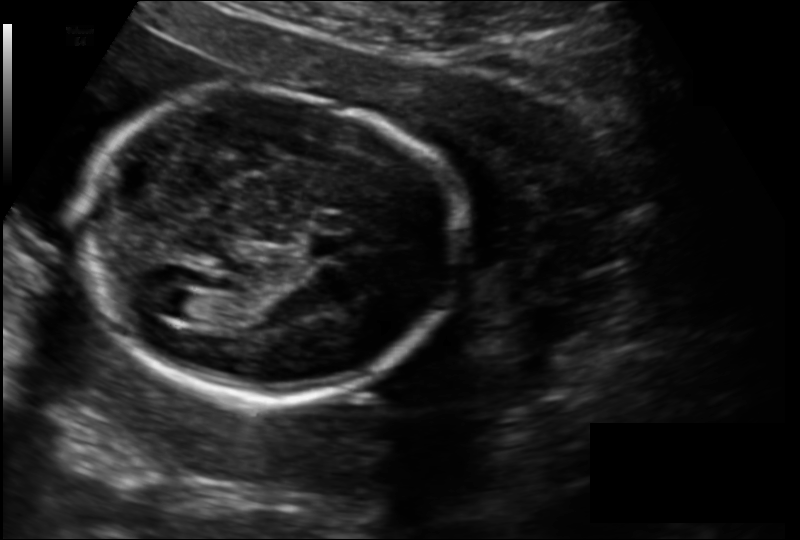
Measure the fetal head circumference shown in this ultrasound image. Image width: 119.1 mm.

Head circumference: 169.7 mm.